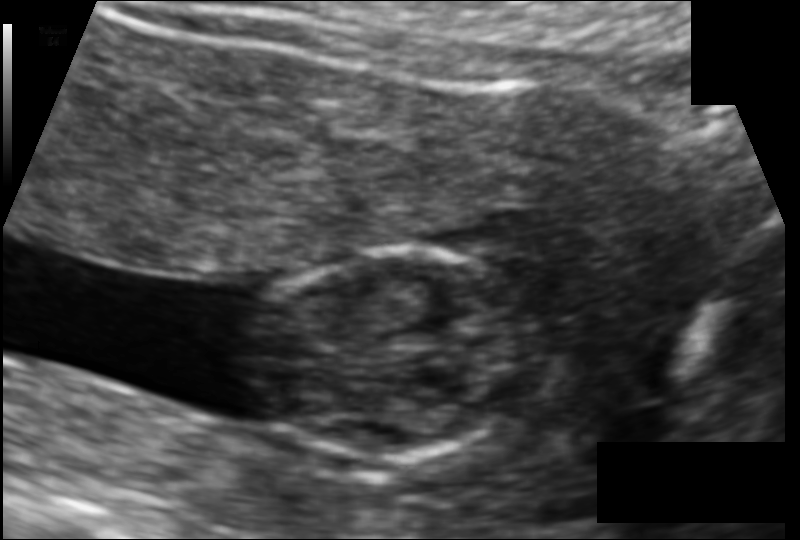
From this fetal ultrasound, estimate the head circumference (image width 84.2 mm).

Head circumference: 86.4 mm.